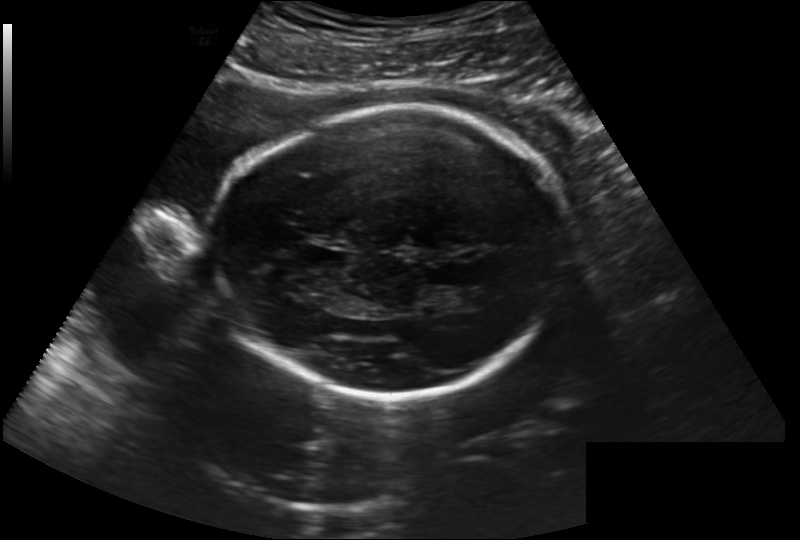
Fetal head ultrasound. Image width: 177.2 mm. Give [x1,y1,x2,y2] bounding boxes for each visible structure among: fetal head, CSP, LV.

Head: [214,107,568,399]